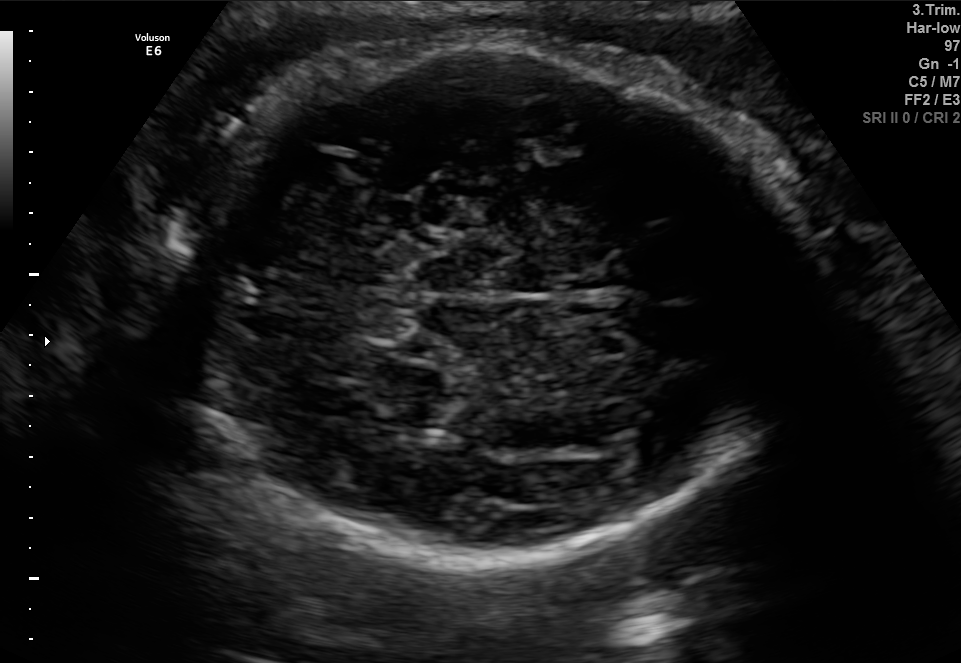
Fetal brain, trans-cerebellum plane. Where is the fetal head?

Head bounding box: [161,40,790,561]